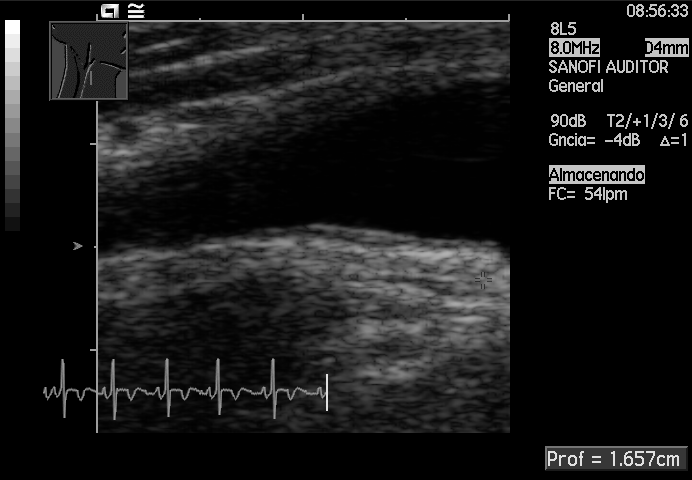
Which standard ultrasound plane is shown: fetal abdomen, fetal brain, fetal femur, fetal thorax, maternal cervix, or other? If it's fetal brain and one of the three standard brain planes (trans-thalamic, trans-cerebellum, trans-ventricular), name which.

Other